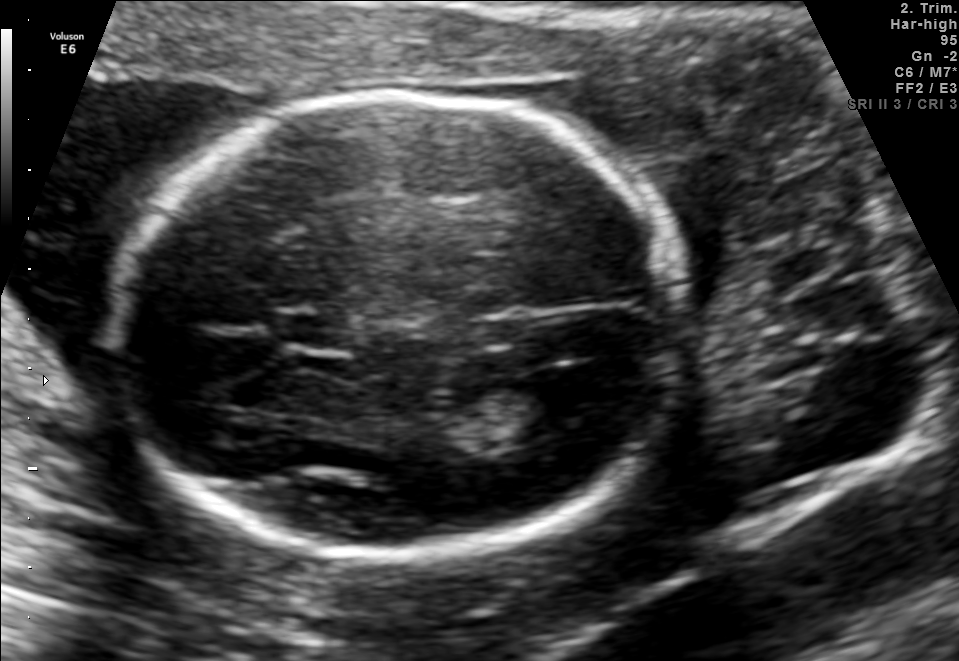
Fetal brain, trans-ventricular plane. Give [x1,y1,x2,y2] bounding boxes for each visible structure among: fetal head, CSP, LV.

Head: [103,86,700,567]
CSP: [269,309,364,354]
Lateral ventricle: [503,352,618,443]